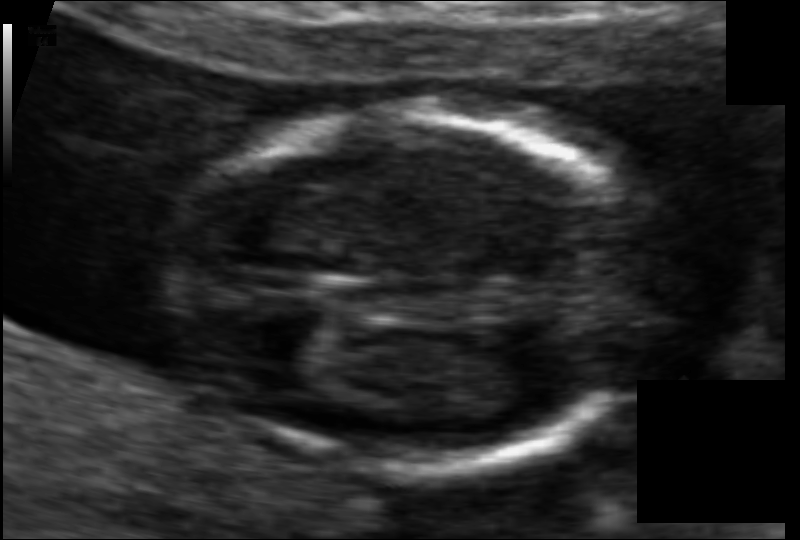
Fetal head ultrasound. Image width: 51.8 mm. Where is the fetal head?

Head bounding box: [159,111,651,471]